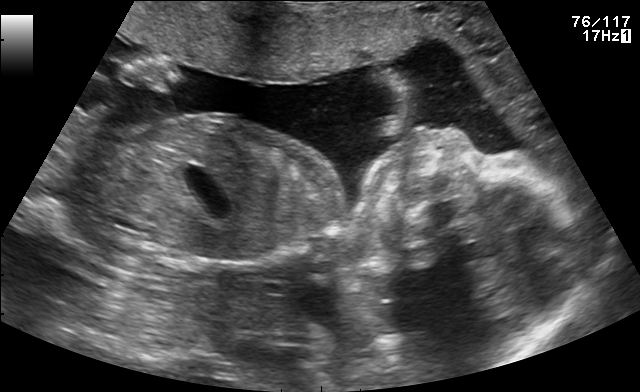
This is a 2D ultrasound frame. Does it show fetal abdomen, fetal brain, fetal femur, fetal thorax, maternal cervix, or other? If it's fetal brain and one of the three standard brain planes (trans-thalamic, trans-cerebellum, trans-ventricular), name which.

Other